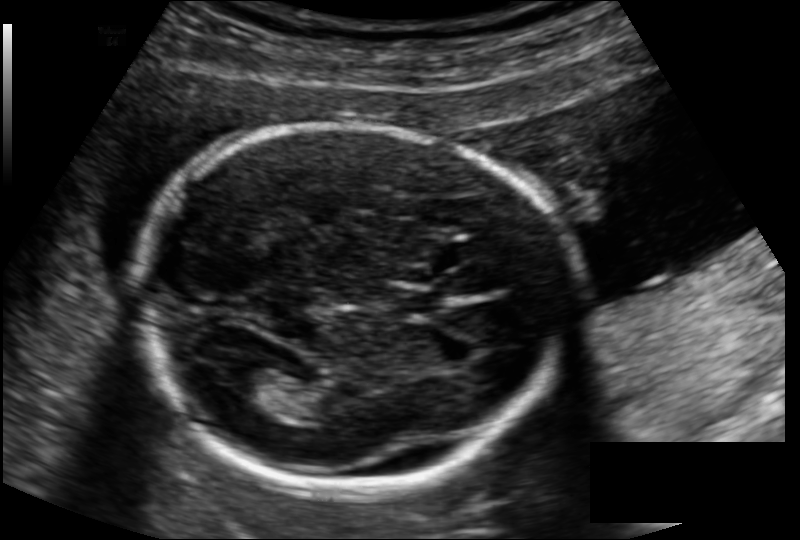
Fetal head ultrasound. Image width: 107.6 mm. Locate the lateral ventricle.

Lateral ventricle: [226,356,281,404]